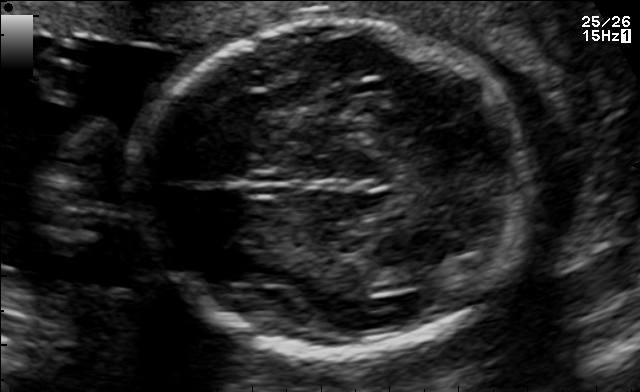
This is a 2D ultrasound frame. Does it show fetal abdomen, fetal brain, fetal femur, fetal thorax, maternal cervix, or other? If it's fetal brain and one of the three standard brain planes (trans-thalamic, trans-cerebellum, trans-ventricular), name which.

Fetal brain (trans-thalamic plane)